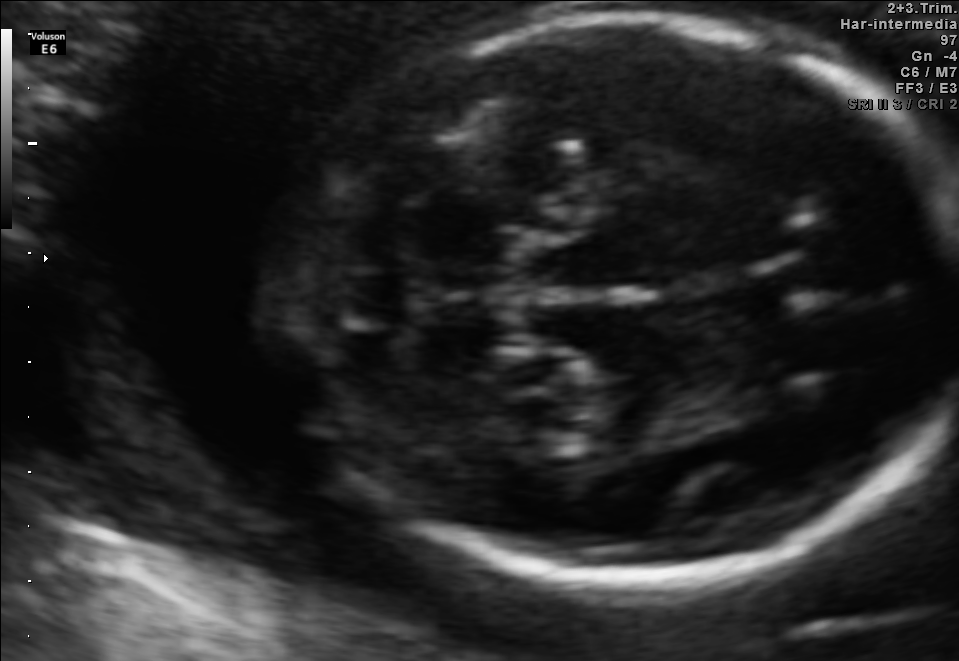
In this fetal brain, trans-cerebellum plane, give bounding boxes for the head outline, cavum septum pellucidum (CSP), and lateral ventricle (LV), where visible.

Head: [284,14,957,581]